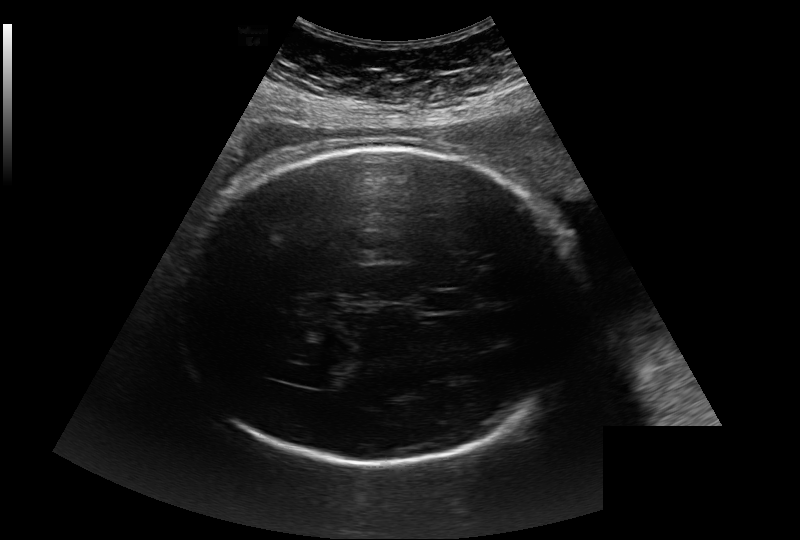
Fetal head ultrasound. Image width: 227.4 mm. Where is the lateral ventricle?

Lateral ventricle bounding box: [309,370,342,391]